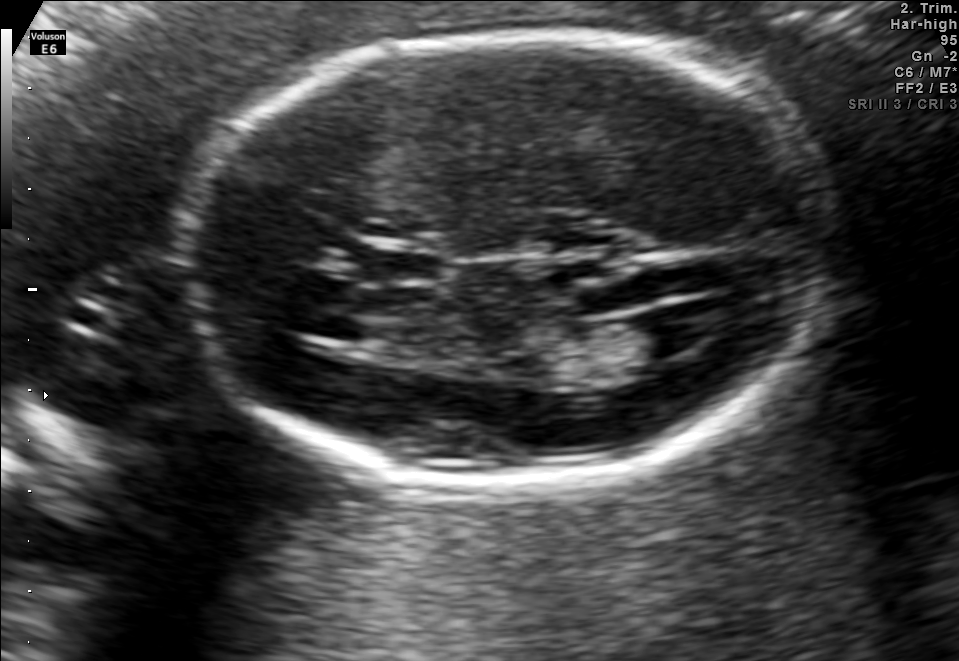
In this fetal brain, trans-ventricular plane, give the bounding box of the fetal head.

[166,25,843,494]